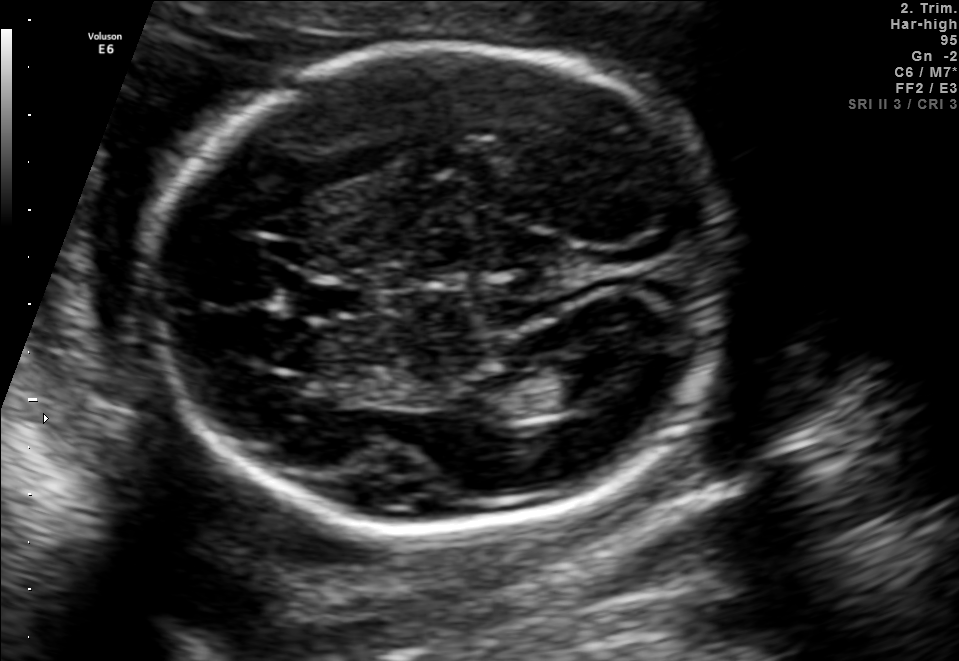
In this fetal brain, trans-ventricular plane, give the bounding box of the cavum septum pellucidum.

[282,277,380,322]